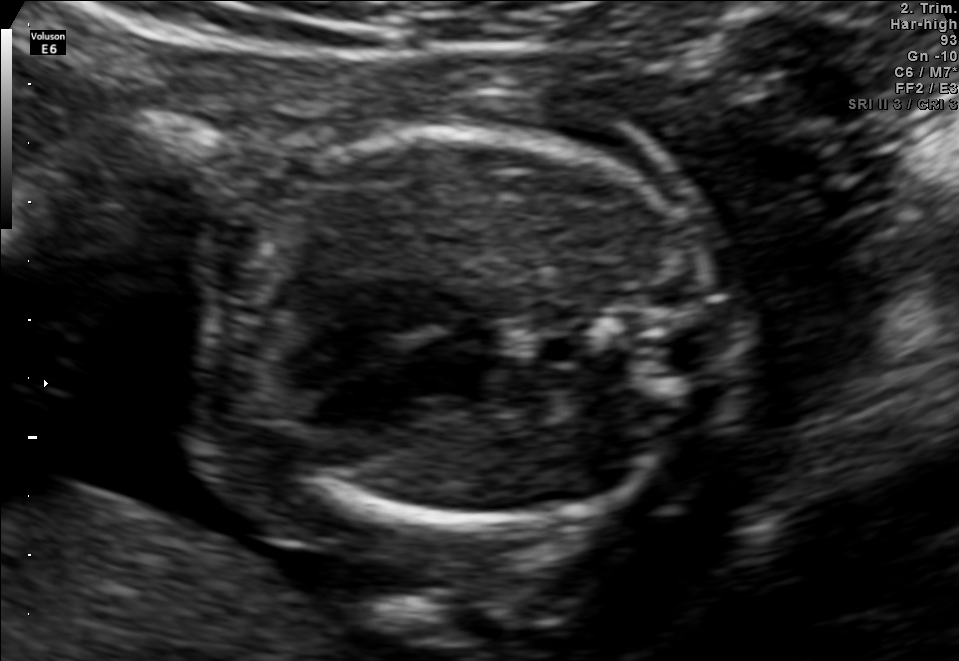
Which standard ultrasound plane is shown: fetal abdomen, fetal brain, fetal femur, fetal thorax, maternal cervix, or other? If it's fetal brain and one of the three standard brain planes (trans-thalamic, trans-cerebellum, trans-ventricular), name which.

Fetal thorax